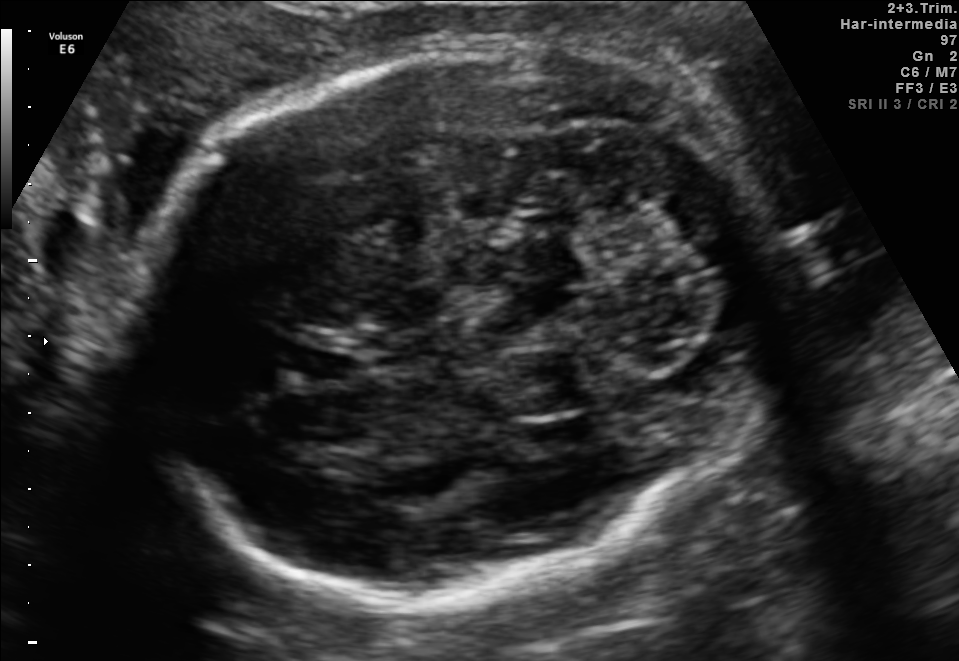
In this fetal brain, trans-cerebellum plane, give the bounding box of the fetal head.

[131,42,780,585]